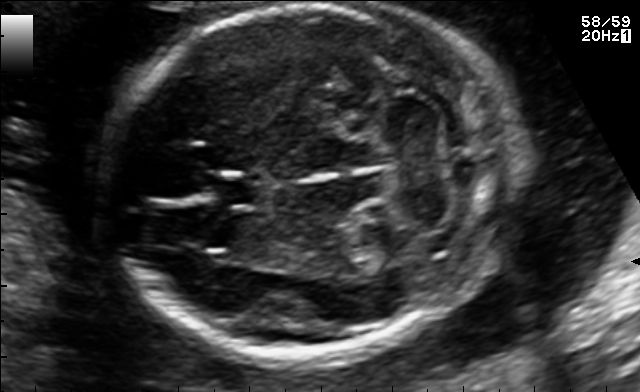
This is a 2D ultrasound frame. Does it show fetal abdomen, fetal brain, fetal femur, fetal thorax, maternal cervix, or other? If it's fetal brain and one of the three standard brain planes (trans-thalamic, trans-cerebellum, trans-ventricular), name which.

Fetal brain (trans-cerebellum plane)